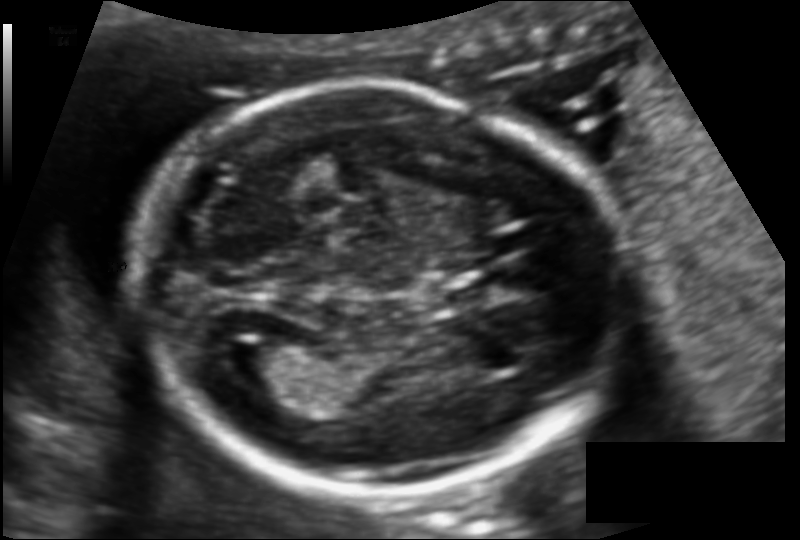
Estimate the fetal head circumference from this 2D ultrasound.

Head circumference: 162.3 mm (image width 89.5 mm).